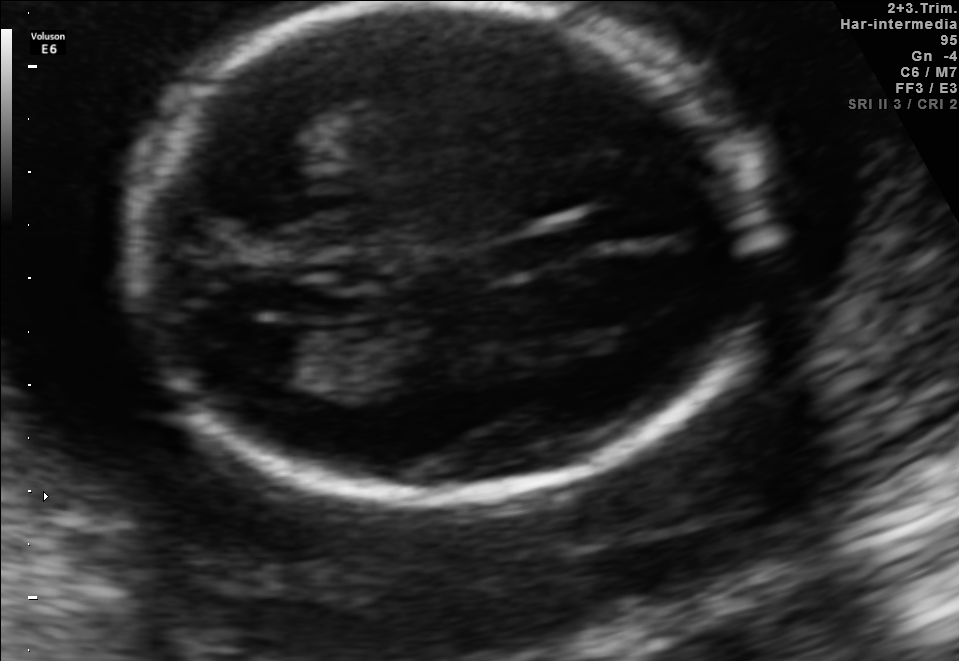
Identify the standard plane in this ultrasound image: fetal abdomen, fetal brain, fetal femur, fetal thorax, maternal cervix, or other. If it's fetal brain and one of the three standard brain planes (trans-thalamic, trans-cerebellum, trans-ventricular), name which.

Fetal brain (trans-ventricular plane)